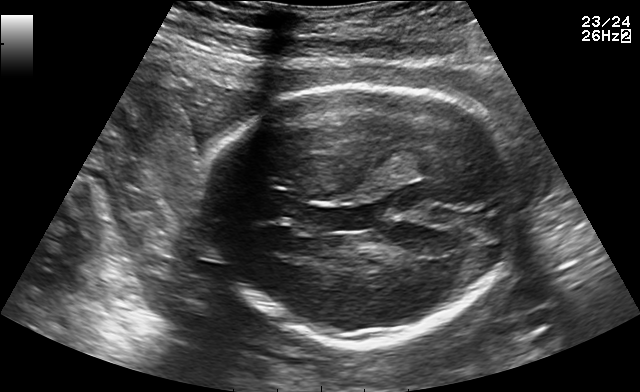
Fetal brain, trans-thalamic plane. Where is the fetal head?

Head bounding box: [198,85,521,350]